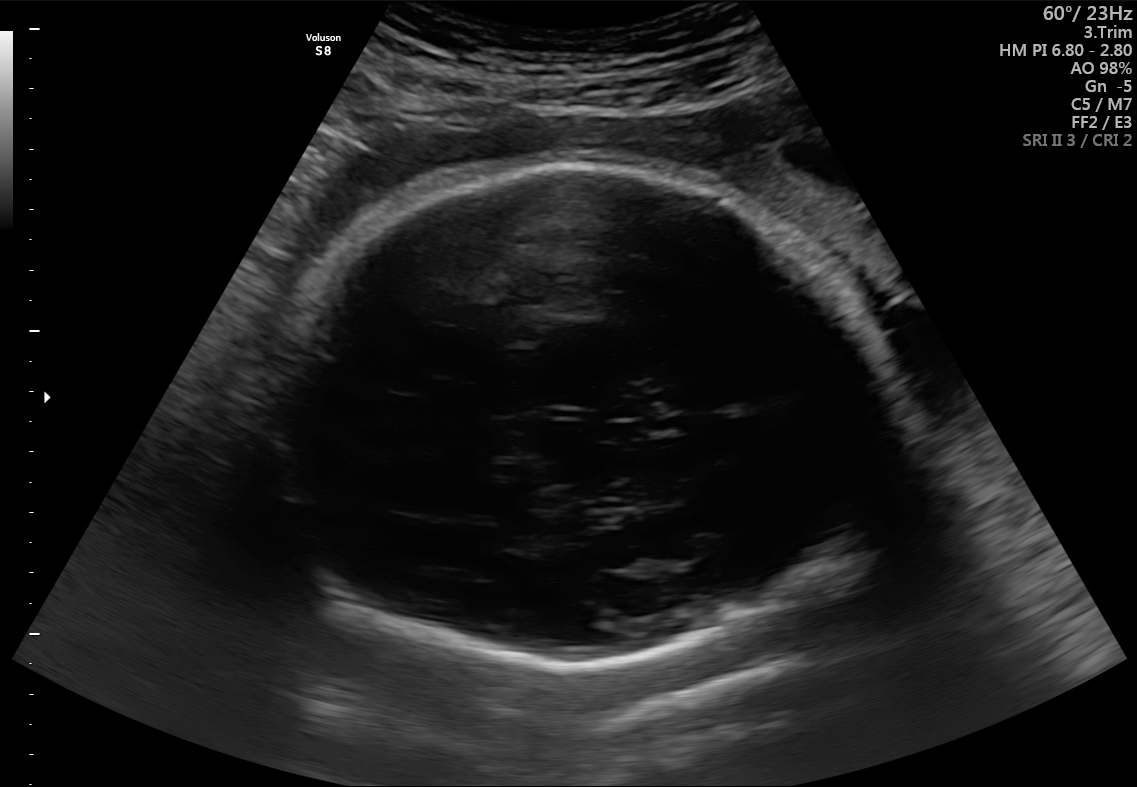
Fetal brain, trans-thalamic plane. Locate the fetal head and, if visible, the cavum septum pellucidum (CSP) and lateral ventricle (LV). Give bounding boxes as [x1,y1,x2,y2].

Head: [263,161,900,664]